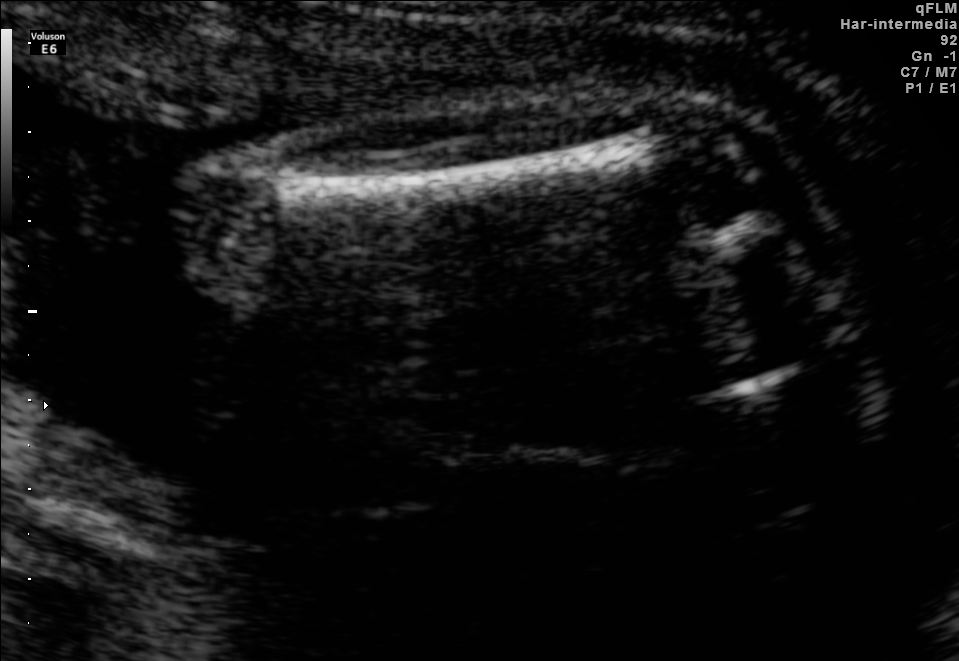
Classify this ultrasound image as one of these — fetal abdomen, fetal brain, fetal femur, fetal thorax, maternal cervix, or other. If it's fetal brain and one of the three standard brain planes (trans-thalamic, trans-cerebellum, trans-ventricular), name which.

Fetal femur